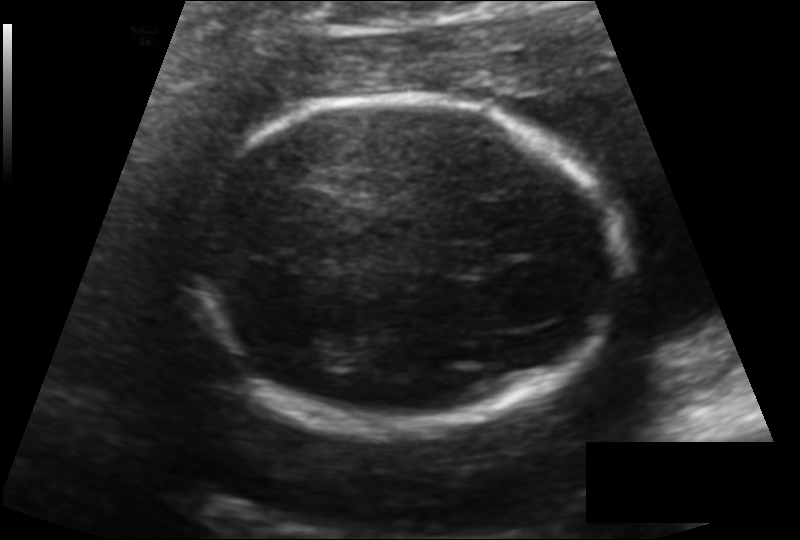
What is the fetal head circumference? Image width is 109.0 mm.

166.9 mm